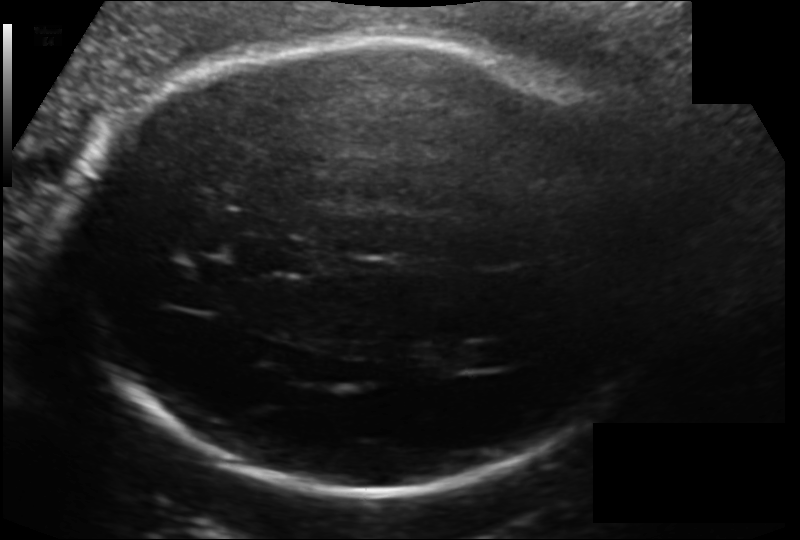
Fetal head ultrasound. Image width: 123.2 mm. Locate the lateral ventricle.

Lateral ventricle: [459,342,514,370]